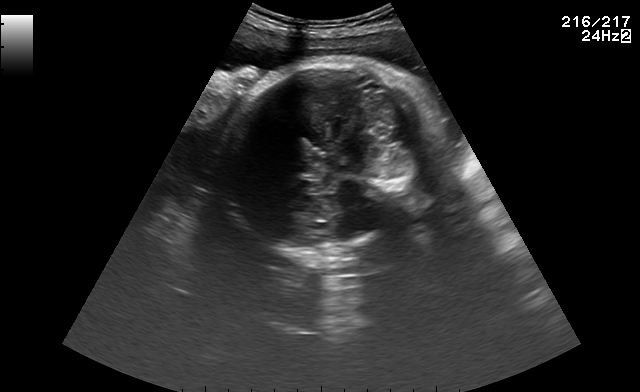
Fetal brain, trans-cerebellum plane. Locate the fetal head.

Head: [216,62,438,248]